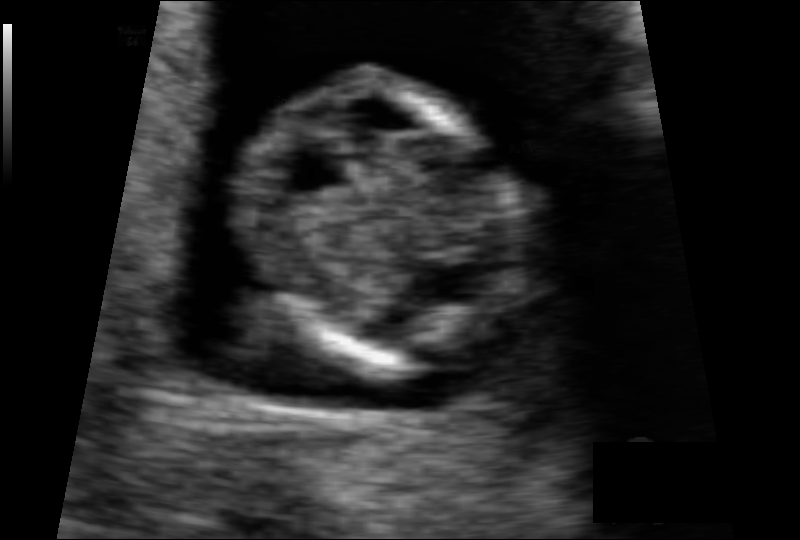
In this fetal head ultrasound, give the bounding box of the fetal head. Image width: 59.9 mm.

[237,78,533,373]